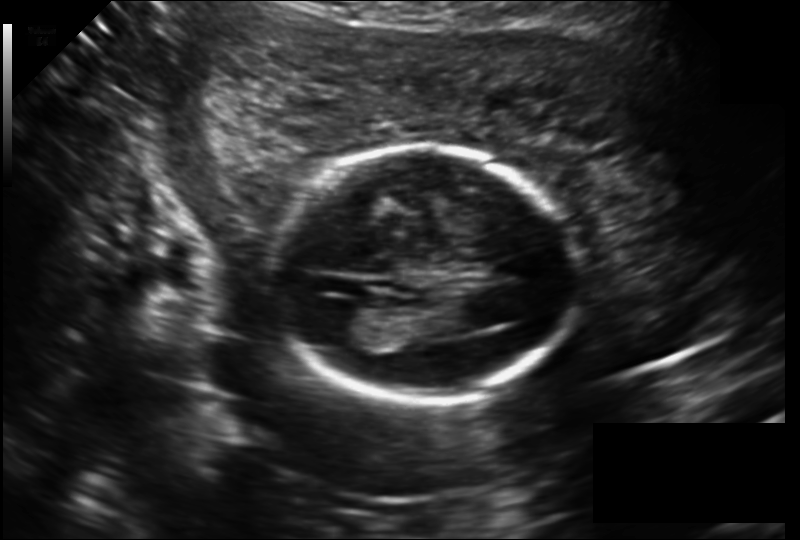
In this fetal head ultrasound, give the bounding box of the lateral ventricle. Image width: 142.0 mm.

[302,295,363,335]